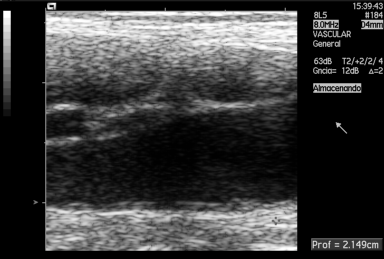
Which standard ultrasound plane is shown: fetal abdomen, fetal brain, fetal femur, fetal thorax, maternal cervix, or other? If it's fetal brain and one of the three standard brain planes (trans-thalamic, trans-cerebellum, trans-ventricular), name which.

Other